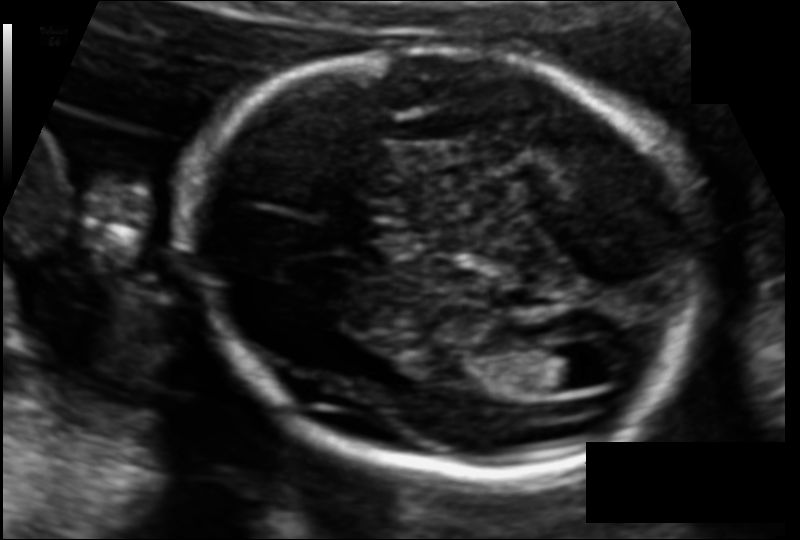
Fetal head ultrasound. Image width: 87.7 mm. Where is the fetal head?

Head bounding box: [191,46,707,478]